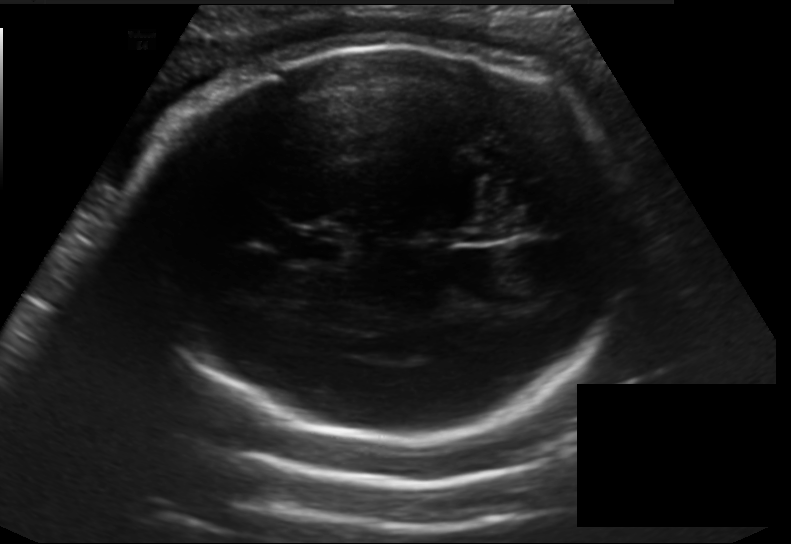
Fetal head ultrasound. Image width: 156.8 mm. Locate the fetal head and, if visible, the cavum septum pellucidum (CSP) and lateral ventricle (LV). Give bounding boxes as [x1,y1,x2,y2].

Head: [135,41,629,444]
CSP: [285,223,350,269]